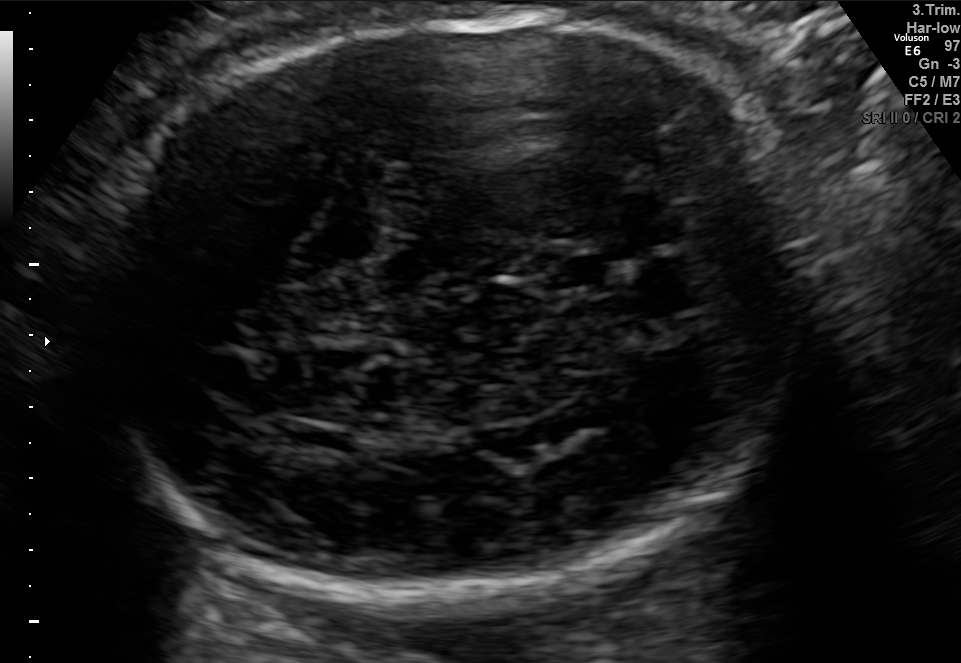
In this fetal brain, trans-thalamic plane, give the bounding box of the cavum septum pellucidum.

[547,253,607,291]